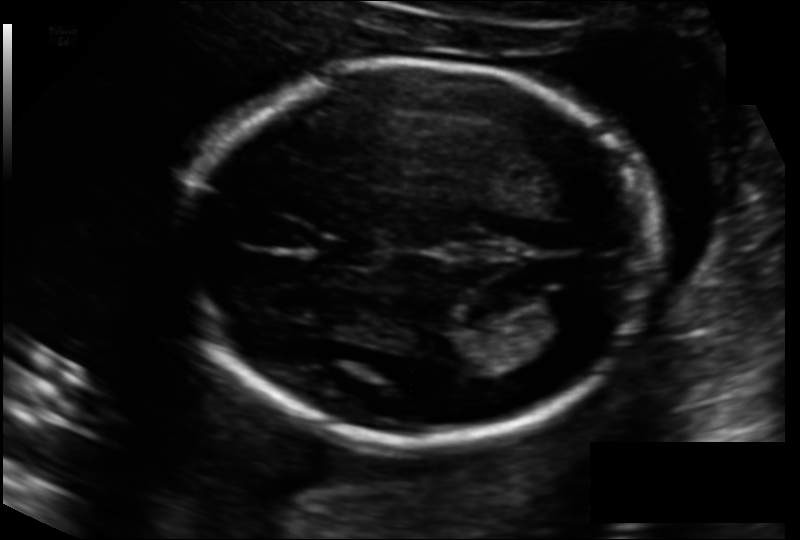
Fetal head ultrasound. Image width: 106.6 mm. Give [x1,y1,x2,y2] bounding boxes for each visible structure among: fetal head, CSP, LV.

Head: [180,61,657,444]
CSP: [319,234,381,270]
Lateral ventricle: [523,283,595,341]